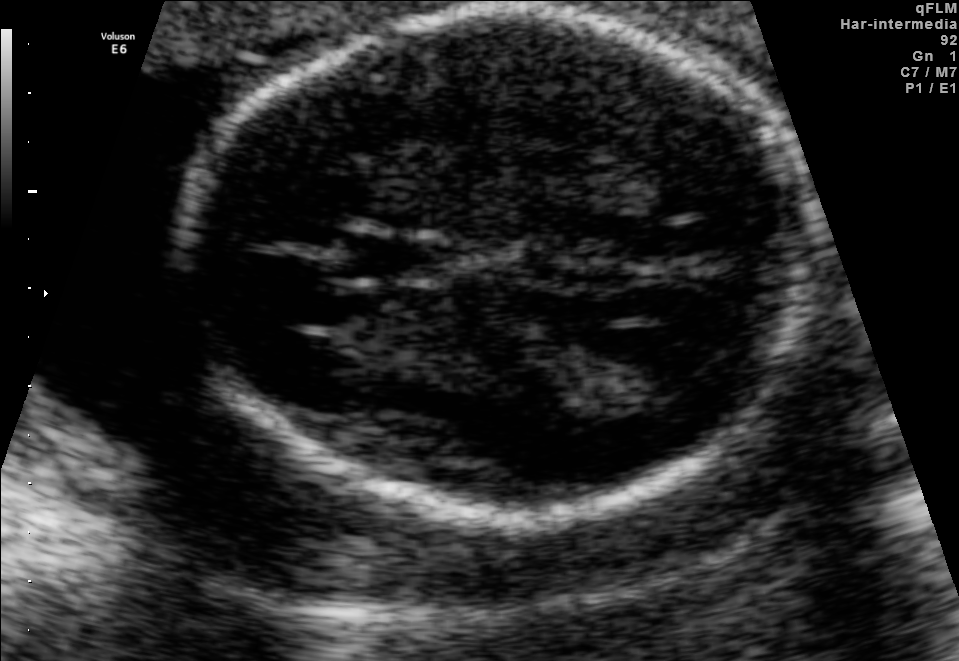
Fetal brain, trans-thalamic plane. Where is the fetal head?

Head bounding box: [184,9,815,506]